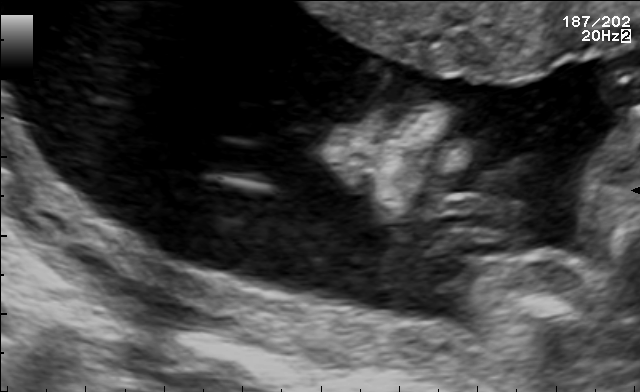
Which standard ultrasound plane is shown: fetal abdomen, fetal brain, fetal femur, fetal thorax, maternal cervix, or other? If it's fetal brain and one of the three standard brain planes (trans-thalamic, trans-cerebellum, trans-ventricular), name which.

Other